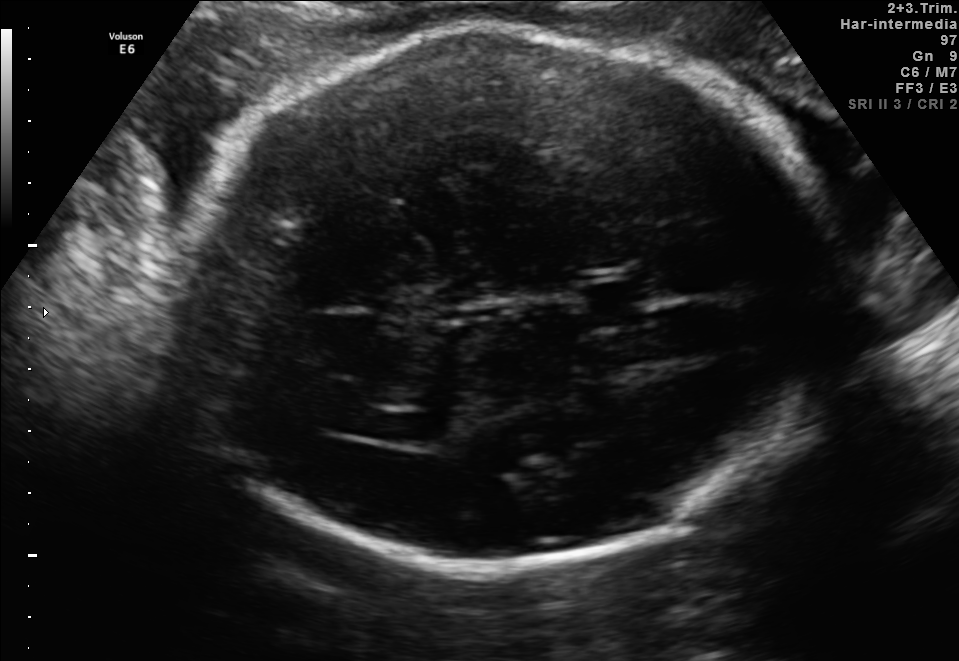
Fetal brain, trans-ventricular plane. Give [x1,y1,x2,y2] bounding boxes for each visible structure among: fetal head, CSP, LV.

Head: [161,17,856,576]
CSP: [566,267,680,335]
Lateral ventricle: [379,408,461,450]